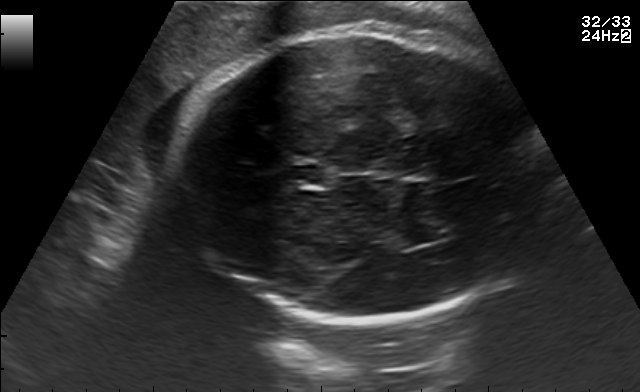
In this fetal brain, trans-thalamic plane, give bounding boxes for the head outline, cavum septum pellucidum (CSP), and lateral ventricle (LV), where visible.

Head: [168,29,545,320]
CSP: [284,165,323,184]
Lateral ventricle: [391,220,452,252]